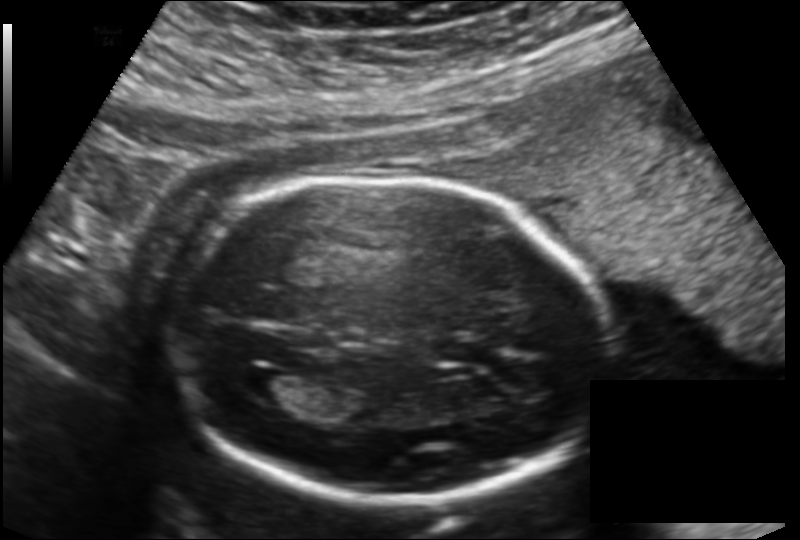
Fetal head ultrasound. Image width: 120.4 mm. Locate the lateral ventricle.

Lateral ventricle: [232,363,302,409]